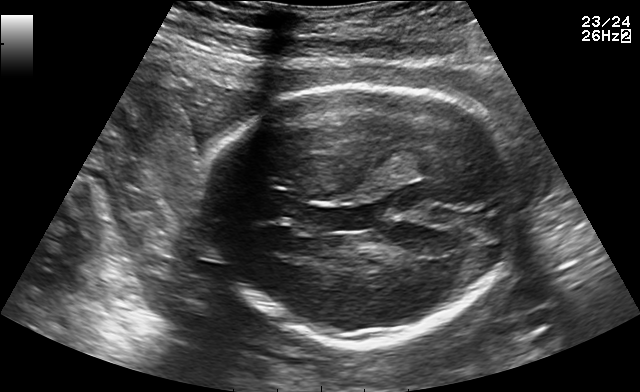
In this fetal brain, trans-thalamic plane, give the bounding box of the fetal head.

[198,85,521,350]